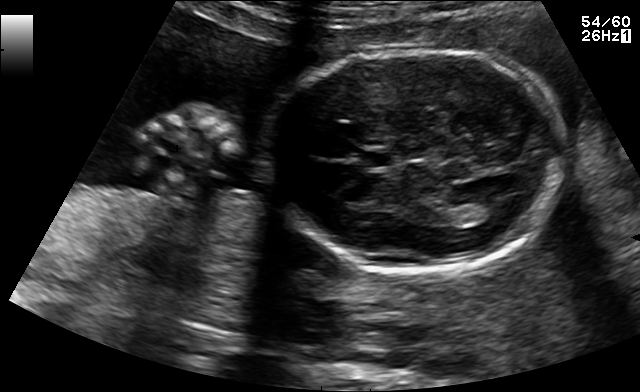
Fetal brain, trans-thalamic plane. Where is the fetal head?

Head bounding box: [264,50,565,270]